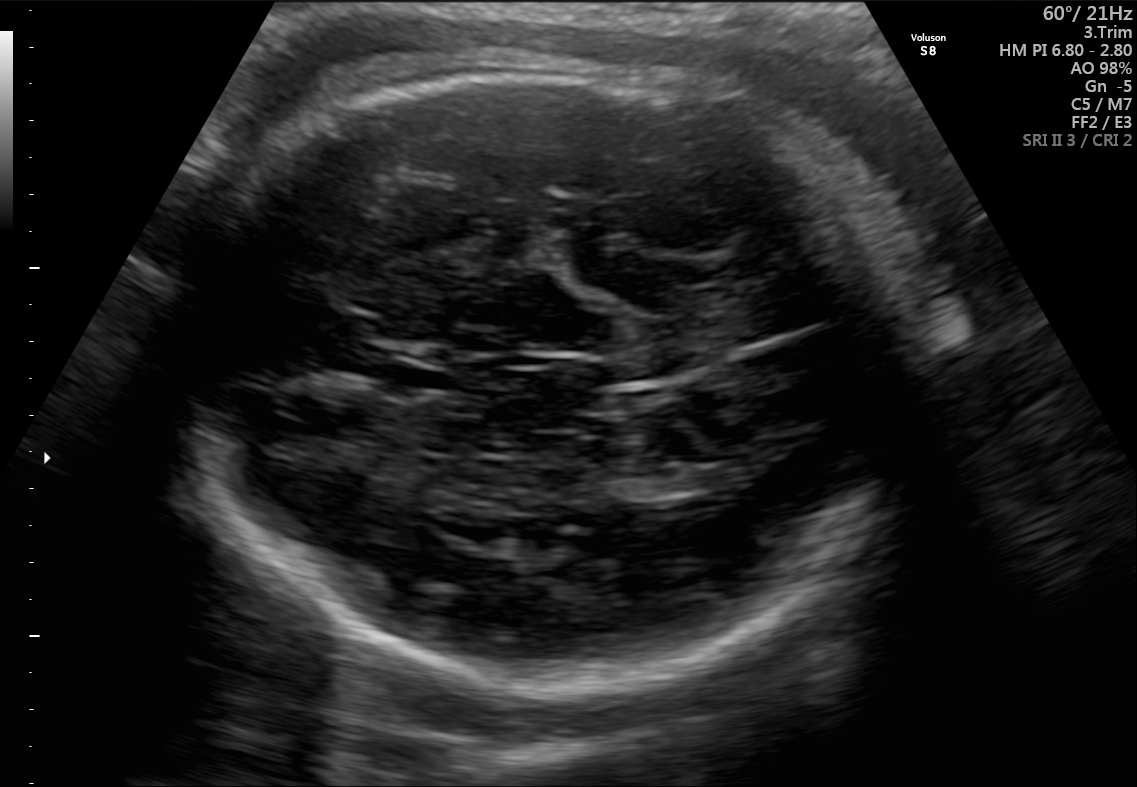
Which standard ultrasound plane is shown: fetal abdomen, fetal brain, fetal femur, fetal thorax, maternal cervix, or other? If it's fetal brain and one of the three standard brain planes (trans-thalamic, trans-cerebellum, trans-ventricular), name which.

Fetal brain (trans-thalamic plane)